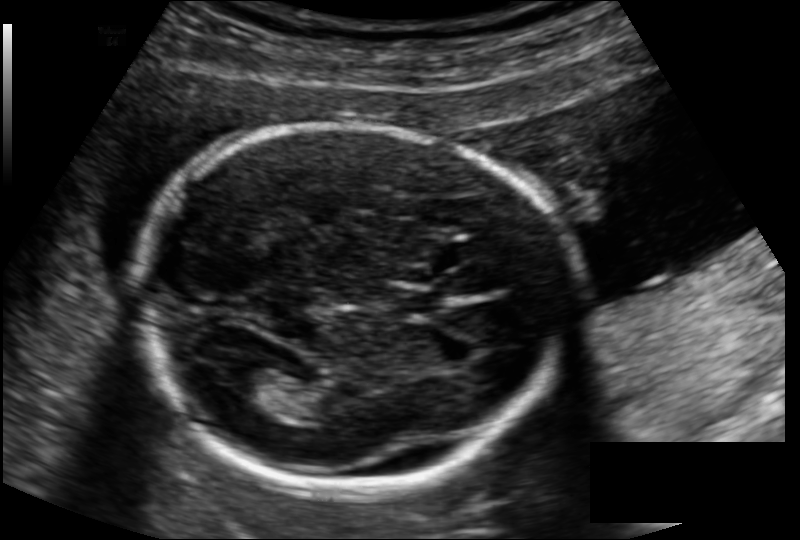
Estimate the fetal head circumference from this 2D ultrasound.

Head circumference: 172.7 mm (image width 107.6 mm).